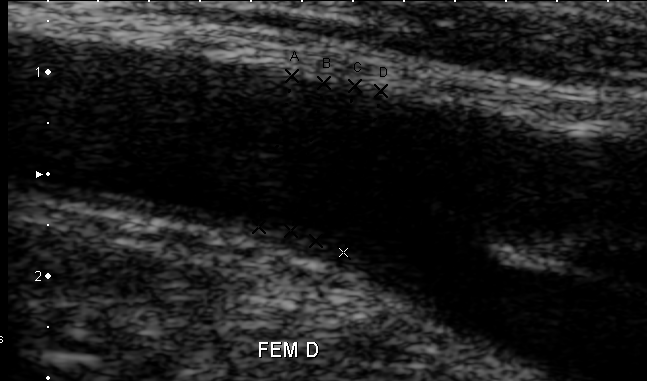
Identify the standard plane in this ultrasound image: fetal abdomen, fetal brain, fetal femur, fetal thorax, maternal cervix, or other. If it's fetal brain and one of the three standard brain planes (trans-thalamic, trans-cerebellum, trans-ventricular), name which.

Other